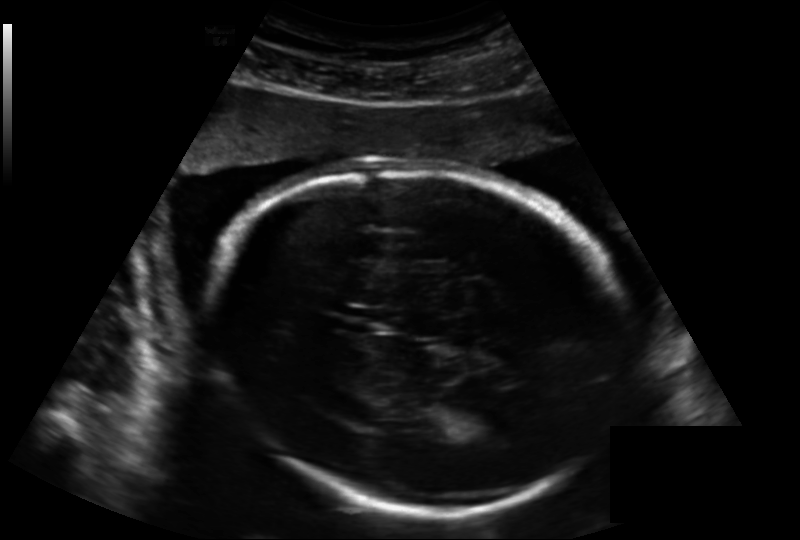
Fetal head ultrasound. Image width: 150.3 mm. Give [x1,y1,x2,y2] bounding boxes for each visible structure among: fetal head, CSP, LV.

Head: [204,167,632,510]